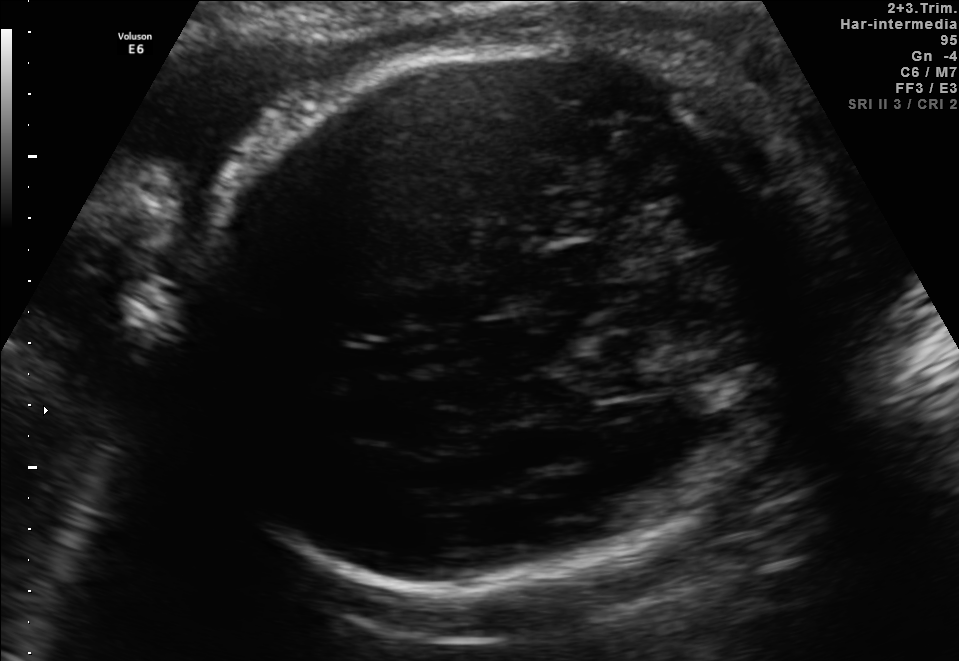
Fetal brain, trans-cerebellum plane. Locate the fetal head and, if visible, the cavum septum pellucidum (CSP) and lateral ventricle (LV). Give bounding boxes as [x1,y1,x2,y2].

Head: [187,44,762,587]